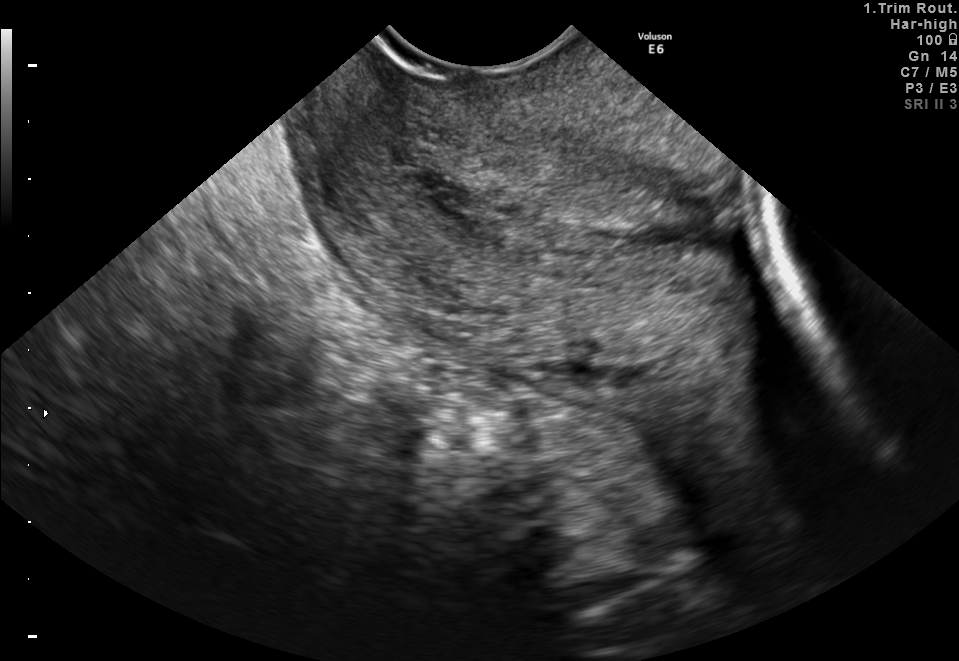
This is a 2D ultrasound frame. Does it show fetal abdomen, fetal brain, fetal femur, fetal thorax, maternal cervix, or other? If it's fetal brain and one of the three standard brain planes (trans-thalamic, trans-cerebellum, trans-ventricular), name which.

Maternal cervix